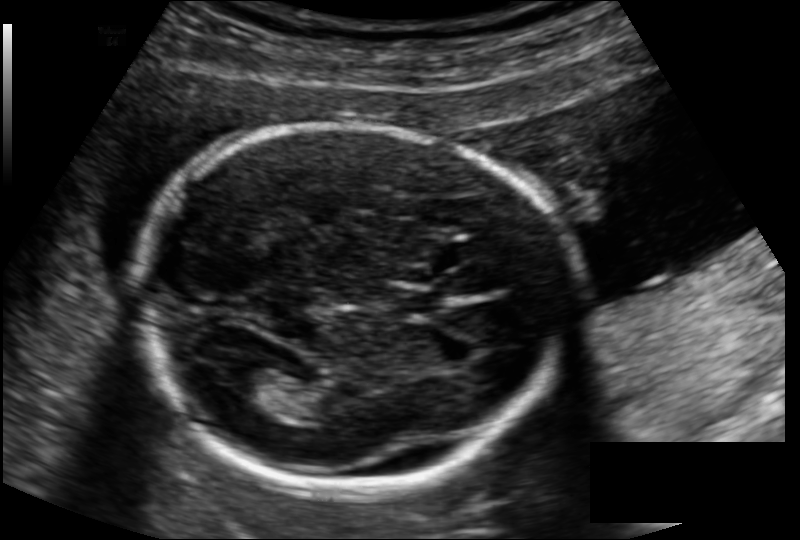
Estimate the fetal head circumference from this 2D ultrasound. Image width: 107.6 mm.

Head circumference: 172.7 mm.